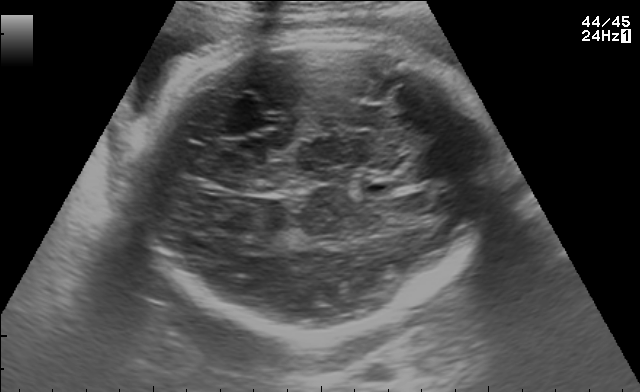
In this fetal brain, trans-thalamic plane, give the bounding box of the fetal head.

[125,37,489,333]